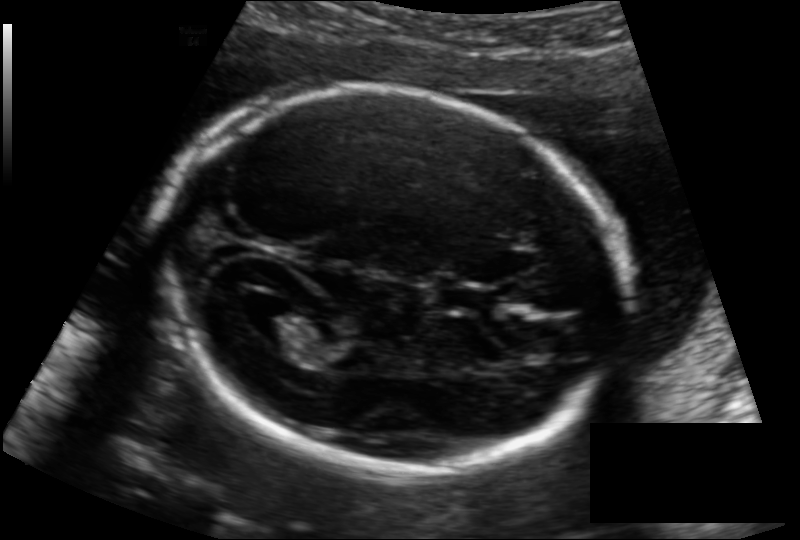
Fetal head ultrasound. Image width: 106.5 mm. Locate the lateral ventricle.

Lateral ventricle: [240,288,324,363]